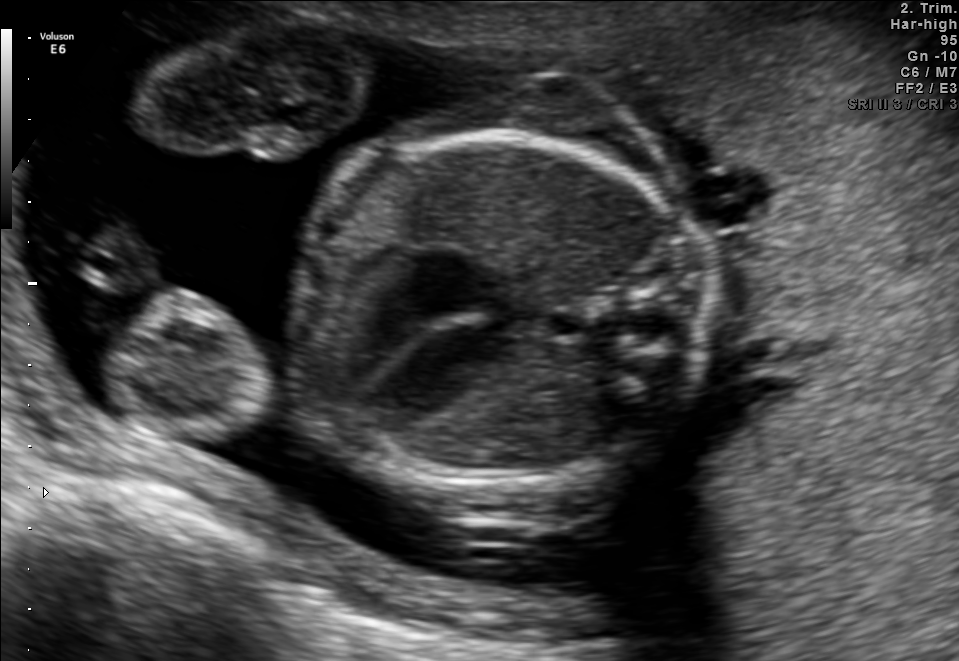
Identify the standard plane in this ultrasound image: fetal abdomen, fetal brain, fetal femur, fetal thorax, maternal cervix, or other. If it's fetal brain and one of the three standard brain planes (trans-thalamic, trans-cerebellum, trans-ventricular), name which.

Fetal thorax